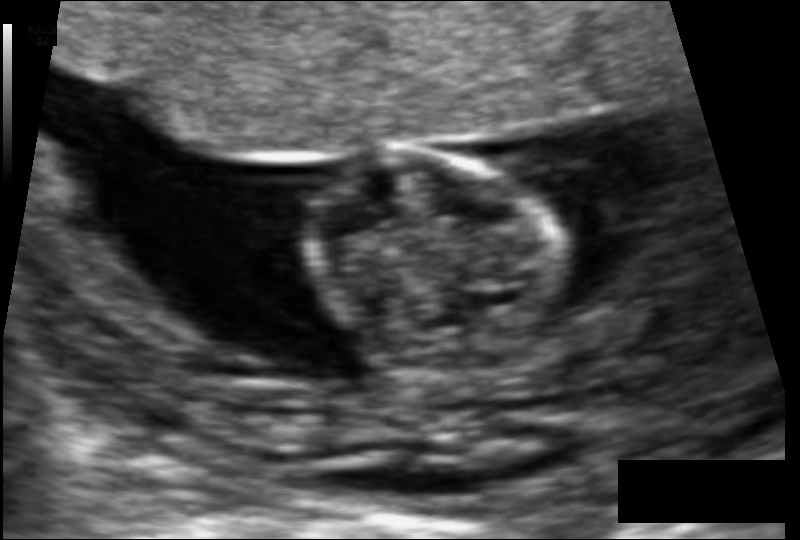
In this fetal head ultrasound, give bounding boxes for the head outline, cavum septum pellucidum (CSP), and lateral ventricle (LV), where visible. Image width: 63.2 mm.

Head: [306,150,571,377]